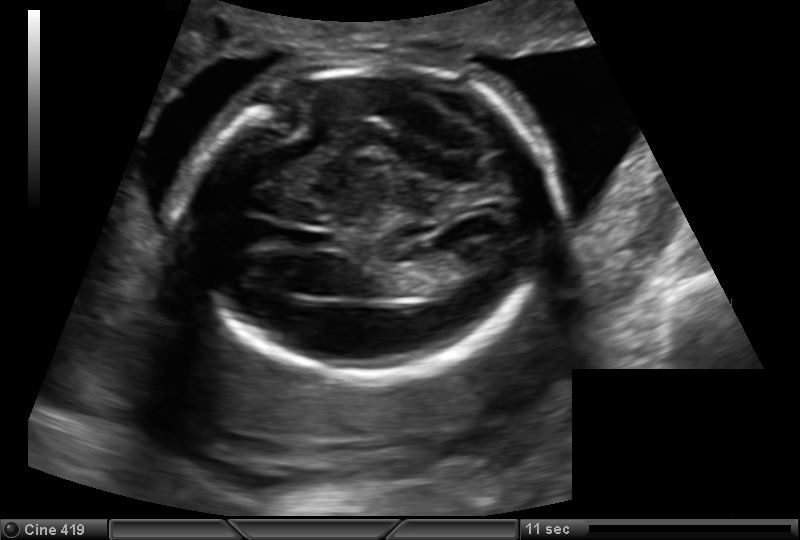
Fetal head ultrasound. Image width: 122.2 mm. Where is the fetal head?

Head bounding box: [191,62,547,373]